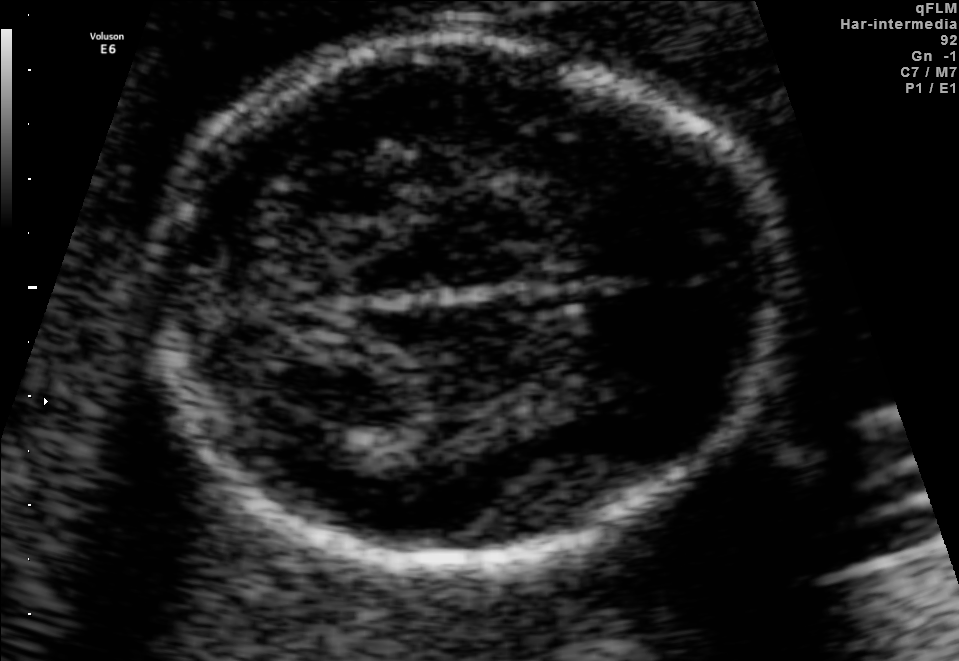
Fetal brain, trans-thalamic plane. Locate the fetal head.

Head: [153,39,788,570]